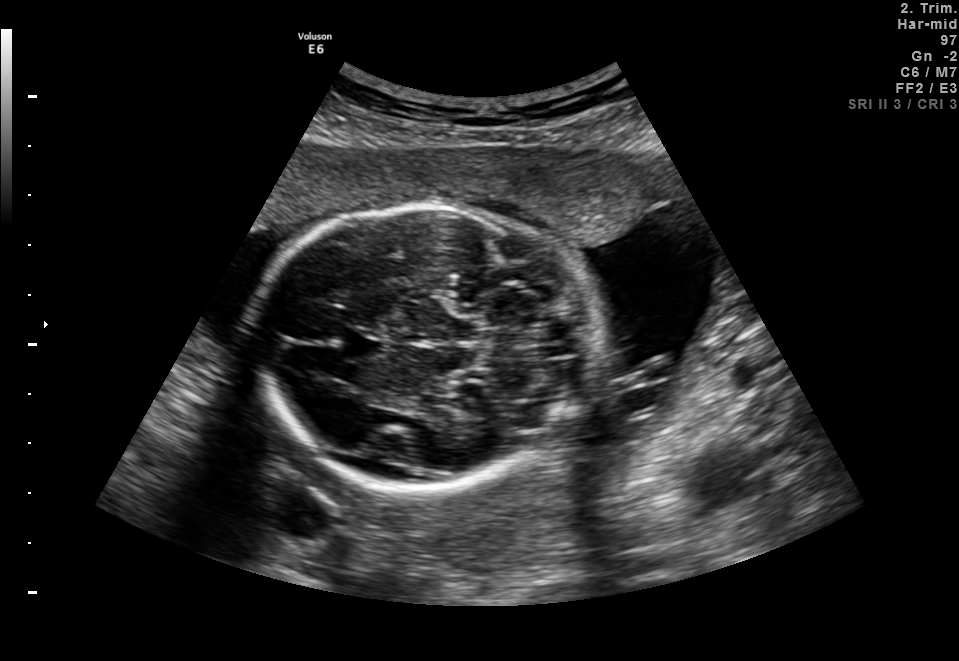
Fetal brain, trans-cerebellum plane. Where is the cavum septum pellucidum?

CSP bounding box: [341,327,383,359]